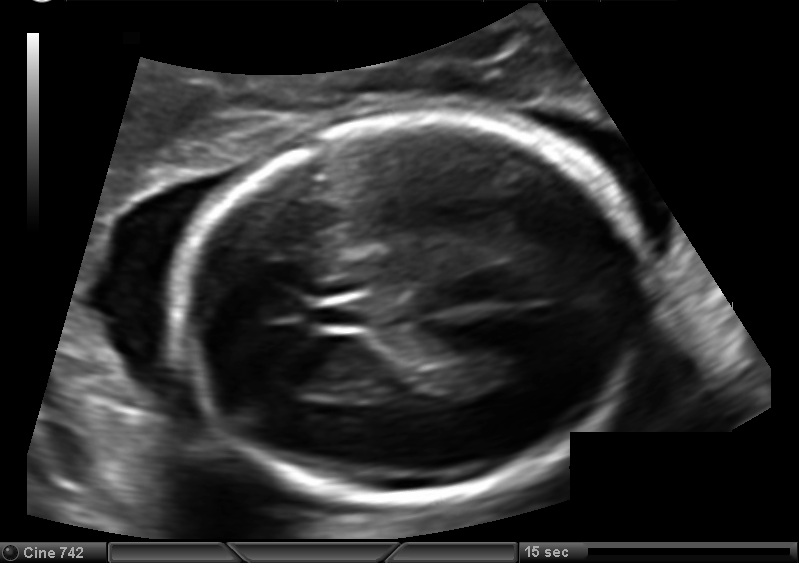
In this fetal head ultrasound, give the bounding box of the cavum septum pellucidum. Image width: 101.4 mm.

[313,297,372,332]